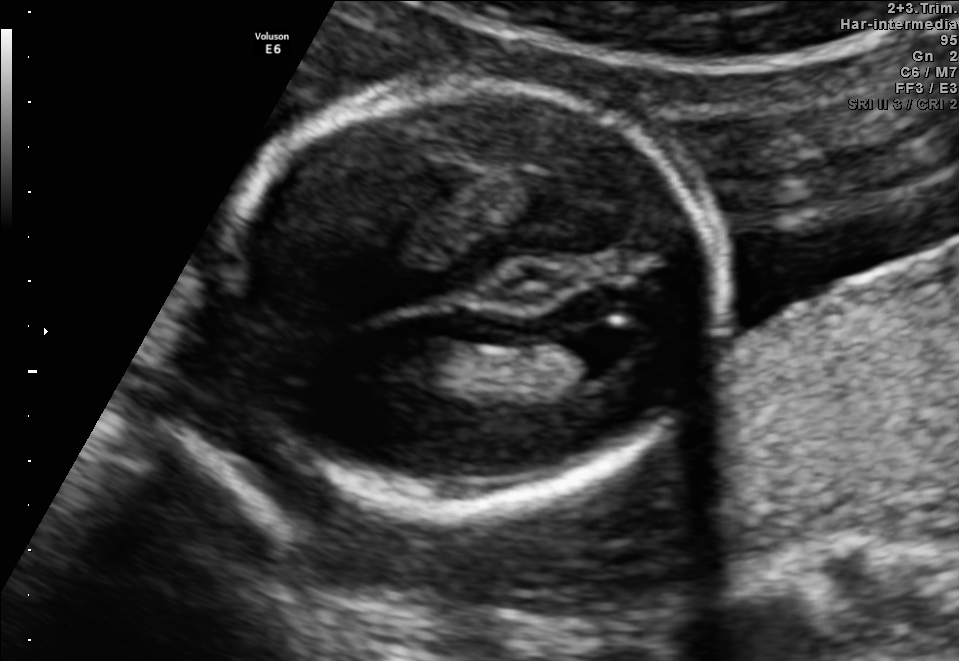
Identify the standard plane in this ultrasound image: fetal abdomen, fetal brain, fetal femur, fetal thorax, maternal cervix, or other. If it's fetal brain and one of the three standard brain planes (trans-thalamic, trans-cerebellum, trans-ventricular), name which.

Fetal brain (trans-ventricular plane)